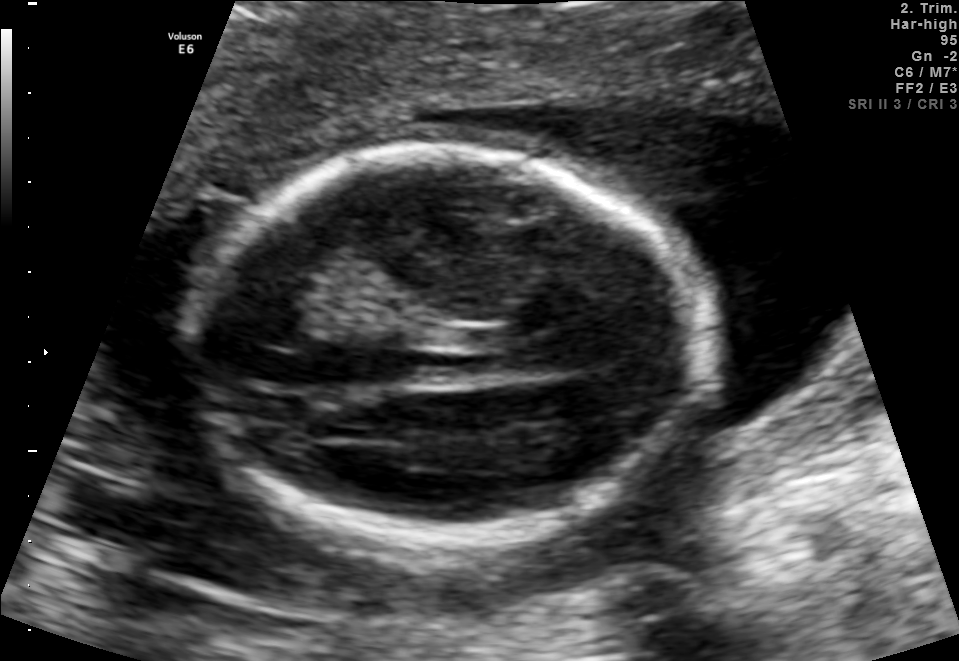
Which standard ultrasound plane is shown: fetal abdomen, fetal brain, fetal femur, fetal thorax, maternal cervix, or other? If it's fetal brain and one of the three standard brain planes (trans-thalamic, trans-cerebellum, trans-ventricular), name which.

Fetal brain (trans-thalamic plane)